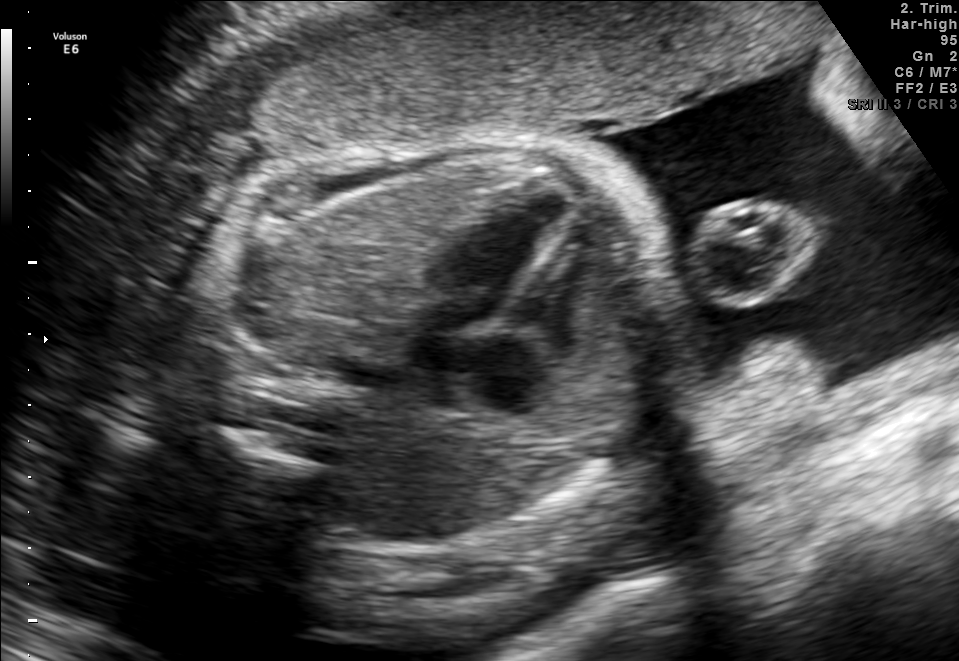
Identify the standard plane in this ultrasound image: fetal abdomen, fetal brain, fetal femur, fetal thorax, maternal cervix, or other. If it's fetal brain and one of the three standard brain planes (trans-thalamic, trans-cerebellum, trans-ventricular), name which.

Fetal thorax